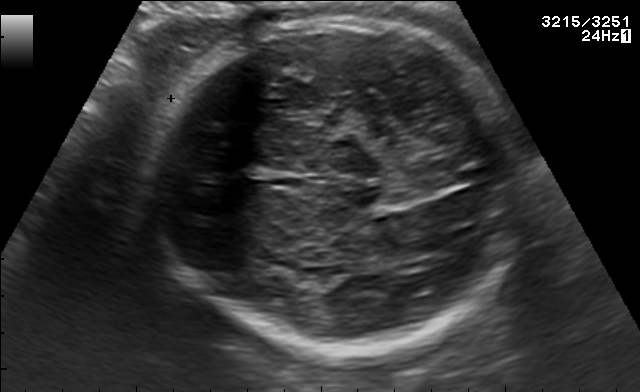
Fetal brain, trans-thalamic plane. Give [x1,y1,x2,y2] bounding boxes for each visible structure among: fetal head, CSP, LV.

Head: [142,20,522,356]